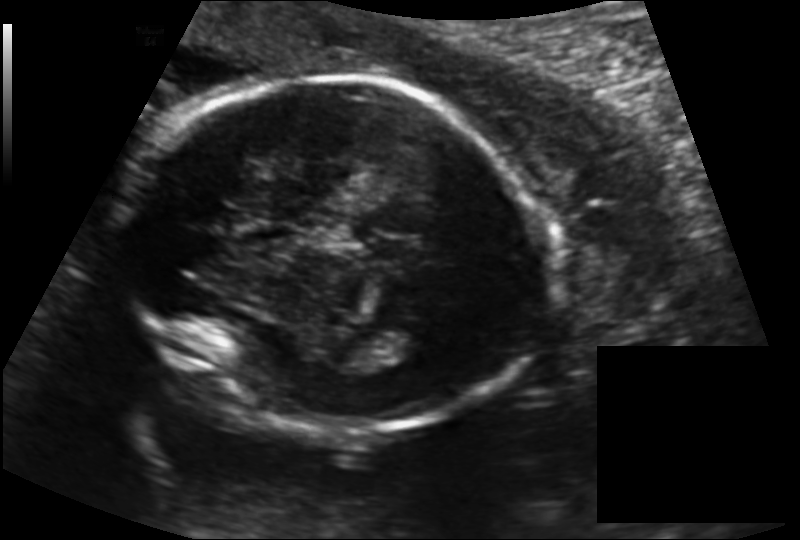
Fetal head ultrasound. Image width: 116.1 mm. Locate the fetal head and, if visible, the cavum septum pellucidum (CSP) and lateral ventricle (LV). Give bounding boxes as [x1,y1,x2,y2].

Head: [123,78,550,433]